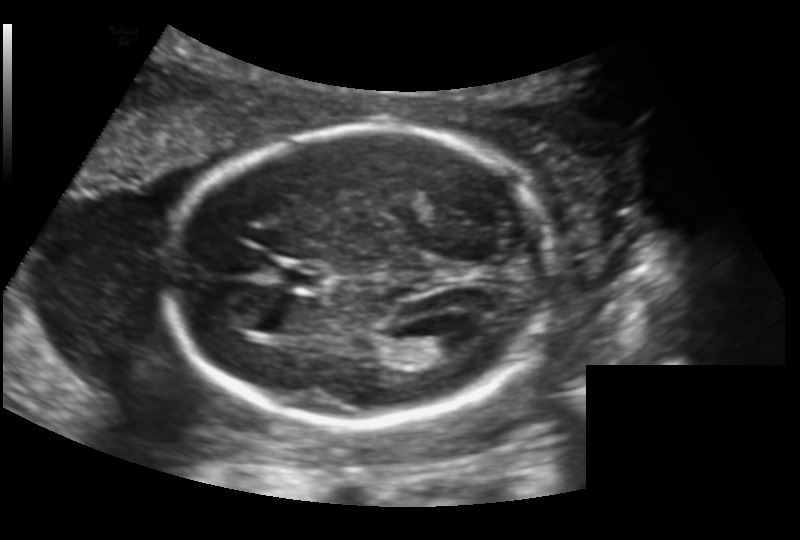
Fetal head ultrasound. Image width: 125.0 mm. Where is the fetal head?

Head bounding box: [169,127,548,428]